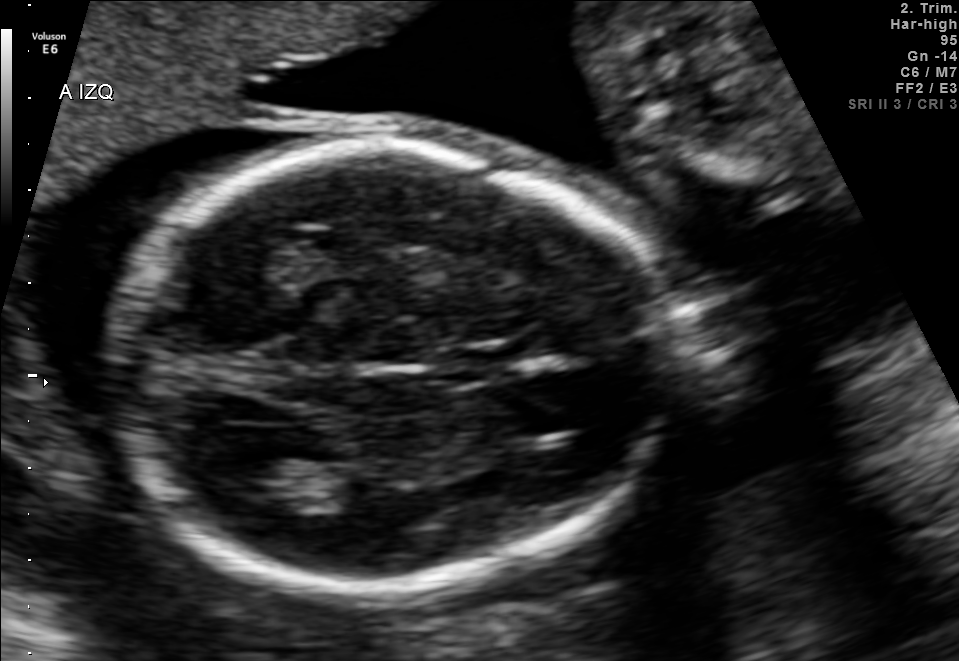
Identify the standard plane in this ultrasound image: fetal abdomen, fetal brain, fetal femur, fetal thorax, maternal cervix, or other. If it's fetal brain and one of the three standard brain planes (trans-thalamic, trans-cerebellum, trans-ventricular), name which.

Fetal brain (trans-thalamic plane)